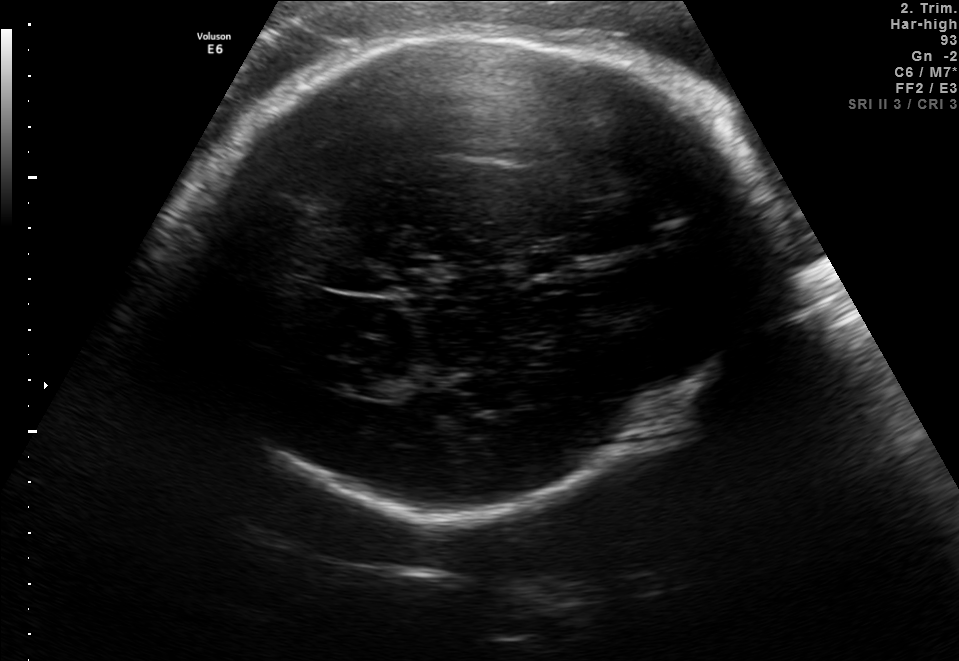
Fetal brain, trans-thalamic plane. Where is the cavum septum pellucidum?

CSP bounding box: [523,251,573,275]